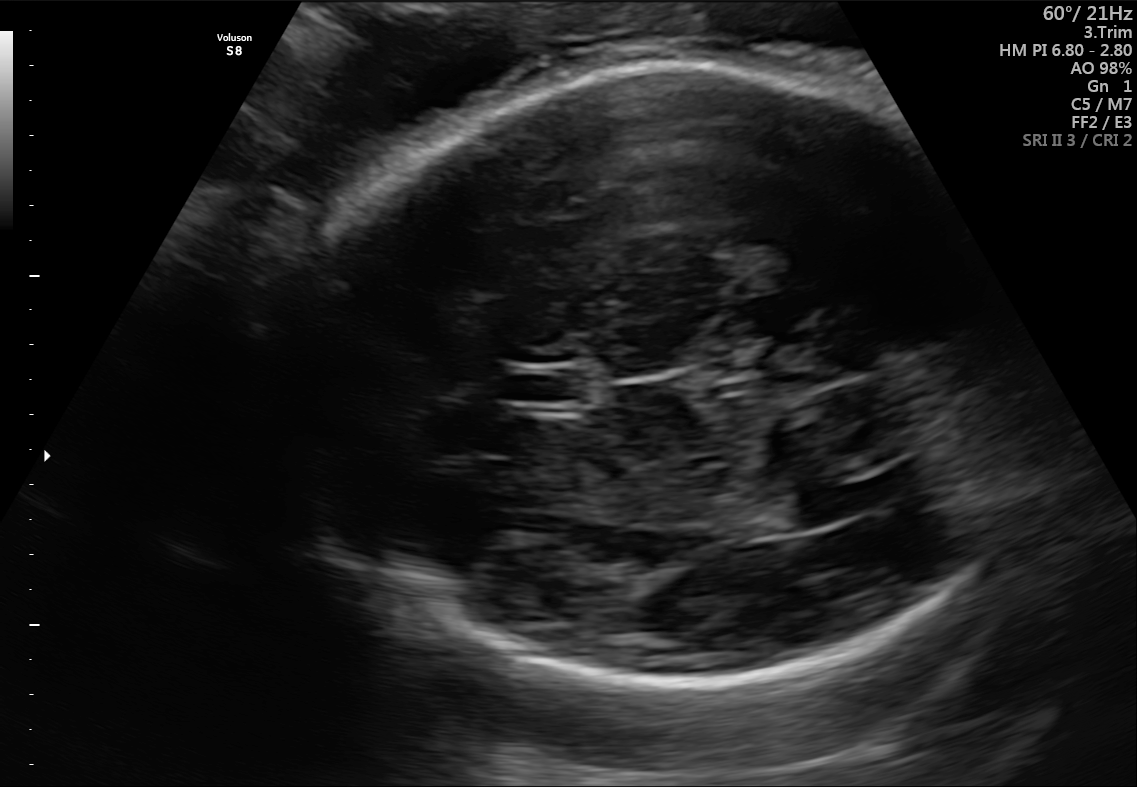
In this fetal brain, trans-thalamic plane, give the bounding box of the fetal head.

[256,63,1016,686]